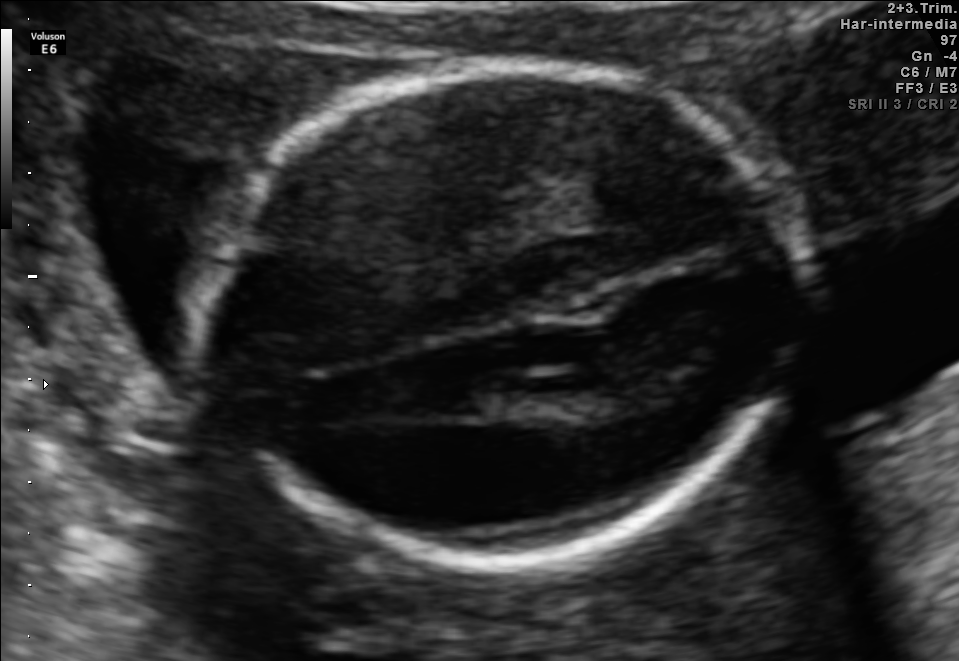
In this fetal brain, trans-thalamic plane, give the bounding box of the fetal head.

[207,61,794,568]